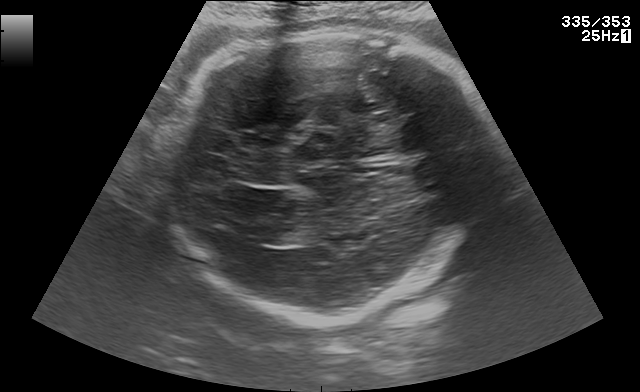
In this fetal brain, trans-thalamic plane, give bounding boxes for the head outline, cavum septum pellucidum (CSP), and lateral ventricle (LV), where visible.

Head: [169,26,502,321]
Lateral ventricle: [257,225,312,246]